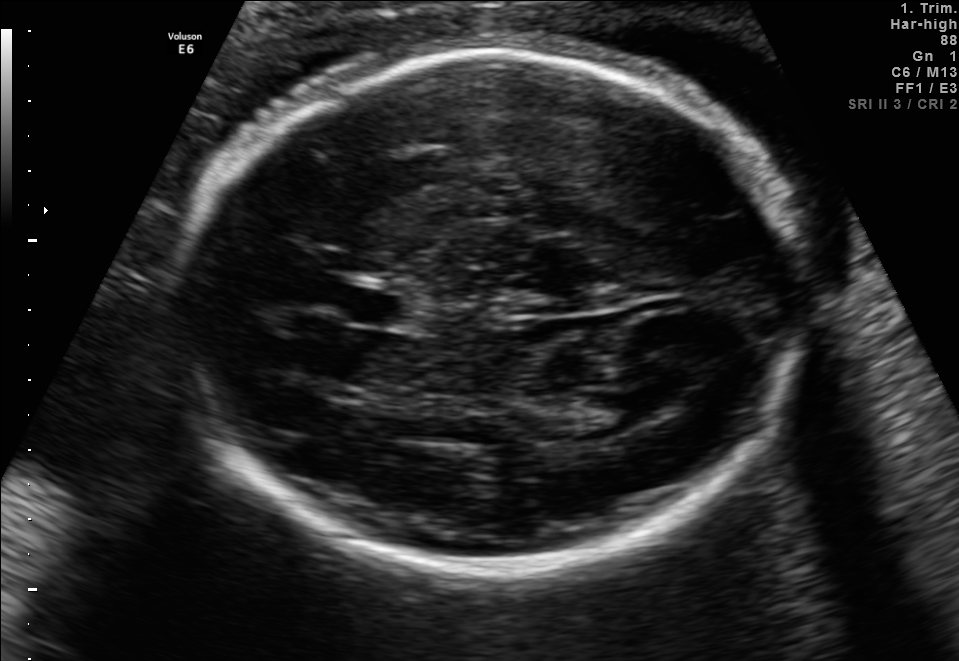
Fetal brain, trans-thalamic plane. Where is the lateral ventricle?

Lateral ventricle bounding box: [570,387,655,438]